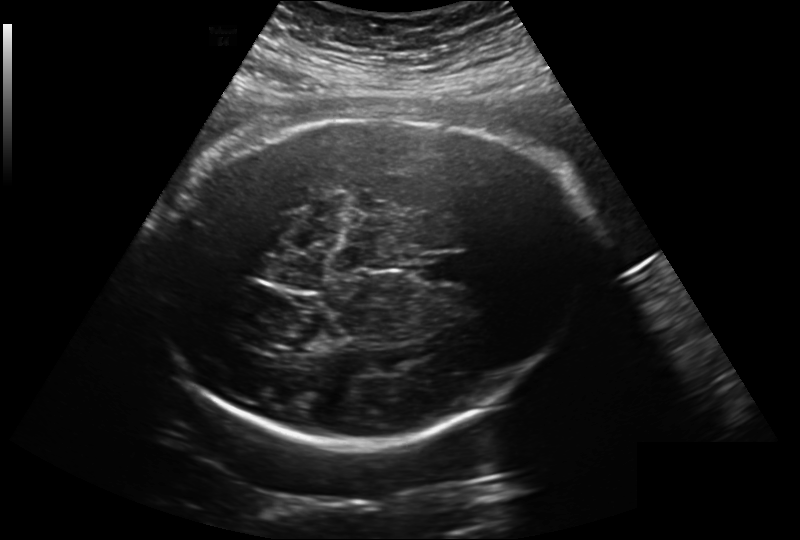
In this fetal head ultrasound, give the bounding box of the fetal head. Image width: 208.0 mm.

[148,115,588,441]